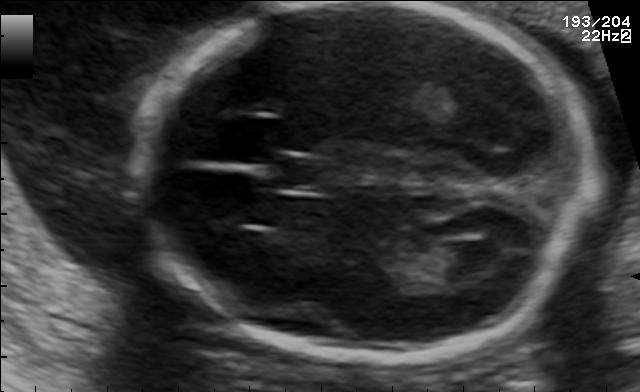
In this fetal brain, trans-ventricular plane, give the bounding box of the lateral ventricle.

[447,238,512,283]